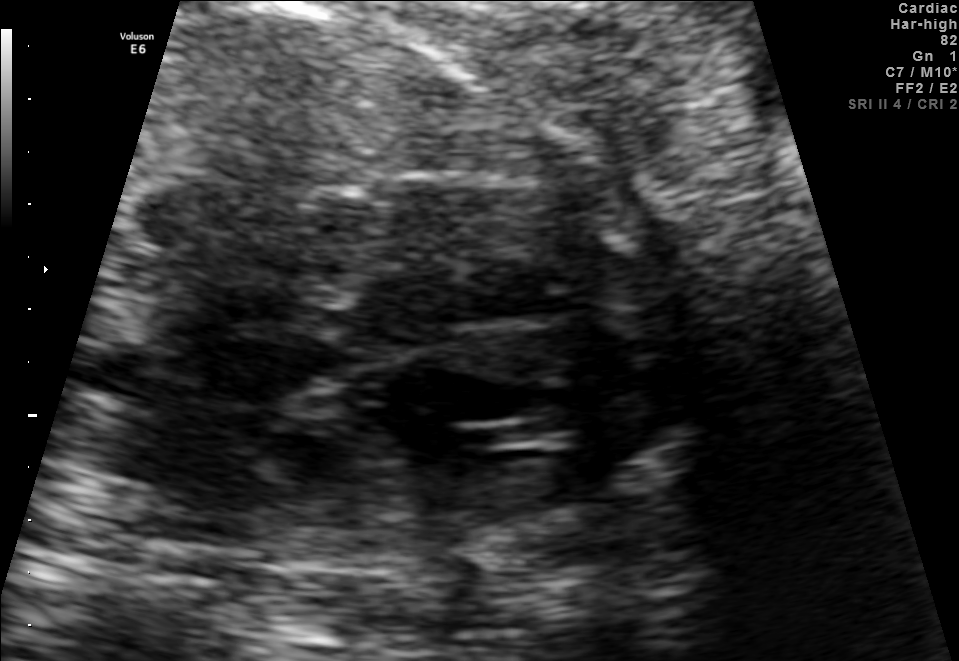
Identify the standard plane in this ultrasound image: fetal abdomen, fetal brain, fetal femur, fetal thorax, maternal cervix, or other. If it's fetal brain and one of the three standard brain planes (trans-thalamic, trans-cerebellum, trans-ventricular), name which.

Other